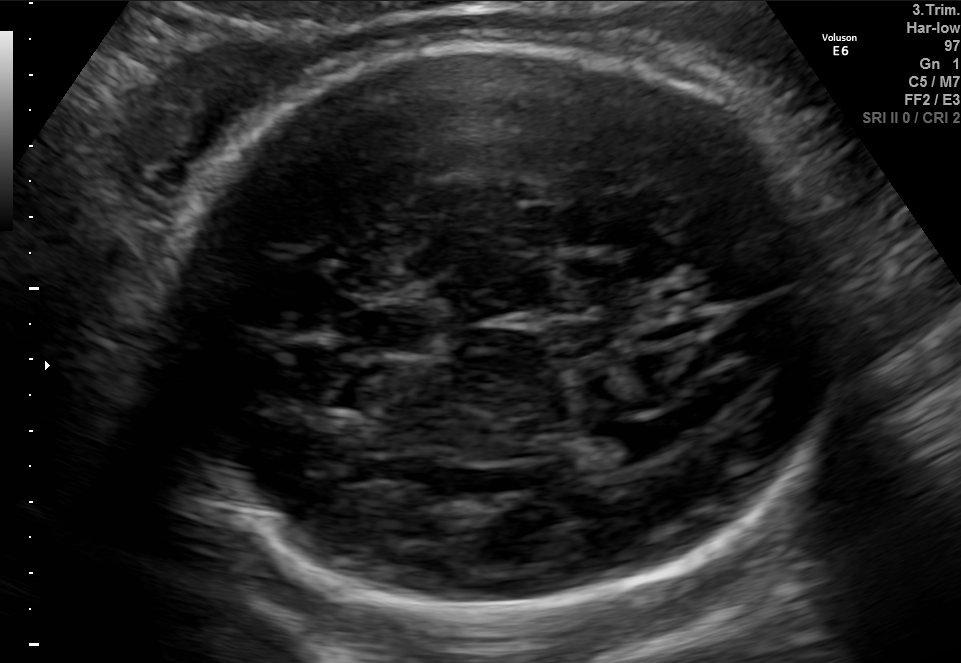
Fetal brain, trans-ventricular plane. Where is the cavum septum pellucidum?

CSP bounding box: [360,306,433,354]